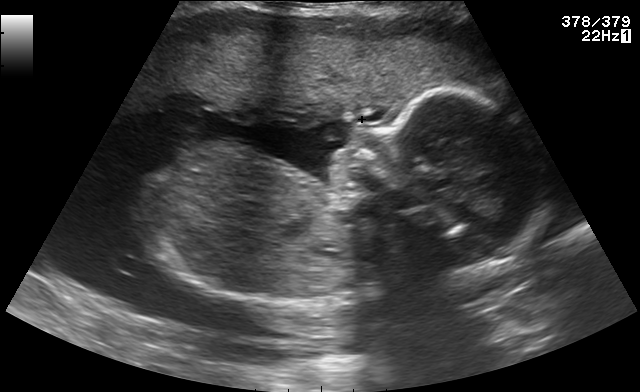
Identify the standard plane in this ultrasound image: fetal abdomen, fetal brain, fetal femur, fetal thorax, maternal cervix, or other. If it's fetal brain and one of the three standard brain planes (trans-thalamic, trans-cerebellum, trans-ventricular), name which.

Other